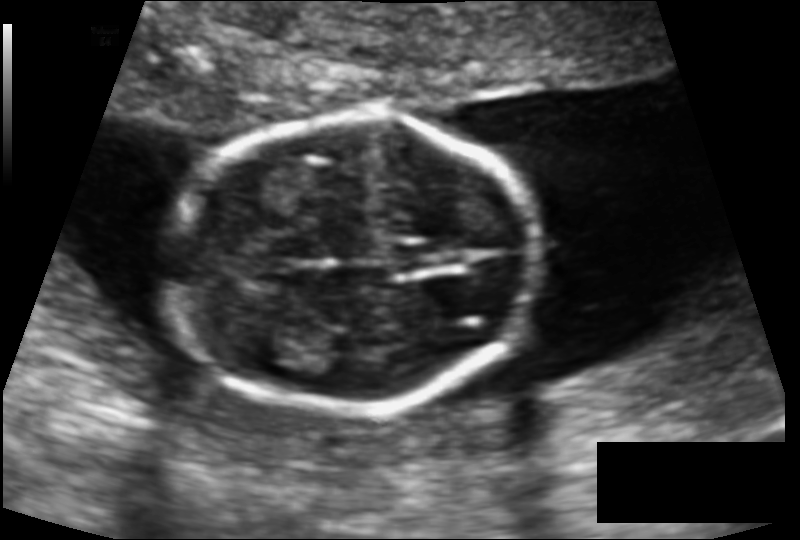
In this fetal head ultrasound, give the bounding box of the fetal head. Image width: 89.5 mm.

[166,118,537,410]